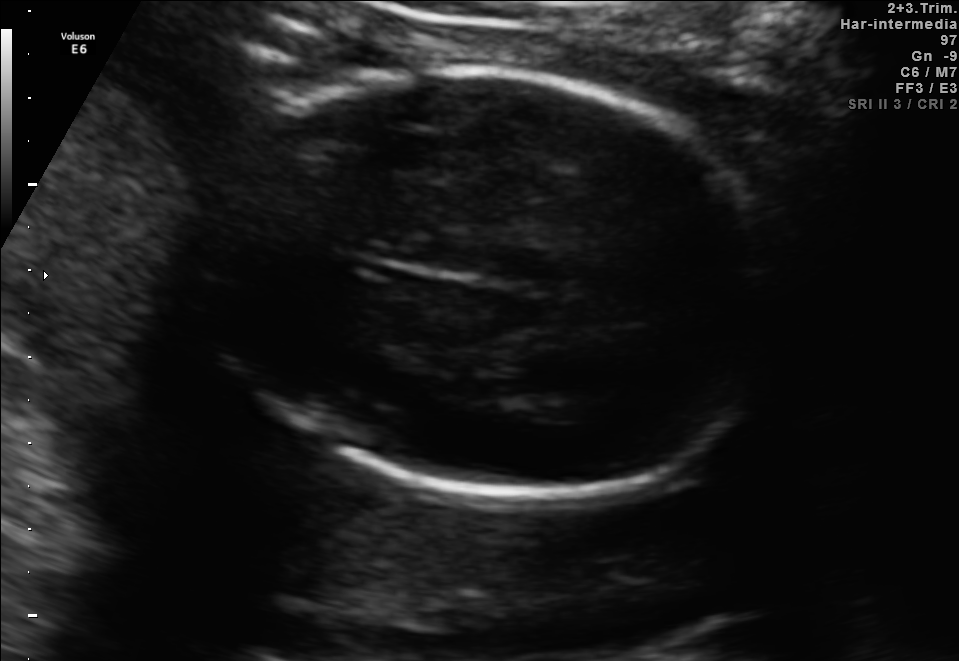
Fetal brain, trans-thalamic plane. Where is the fetal head?

Head bounding box: [203,70,782,497]